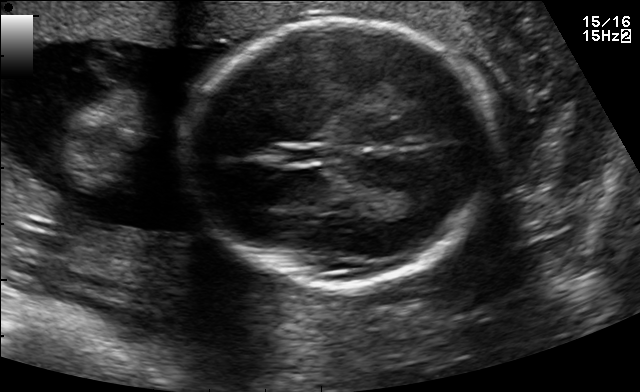
Fetal brain, trans-thalamic plane. Give [x1,y1,x2,y2] bounding boxes for each visible structure among: fetal head, CSP, LV.

Head: [188,23,495,288]
CSP: [280,144,331,165]